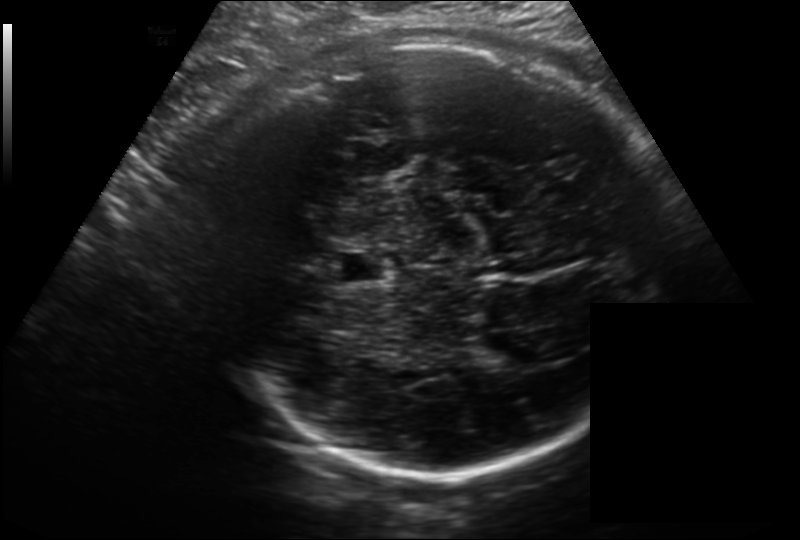
Fetal head ultrasound. Image width: 171.5 mm. Locate the fetal head and, if visible, the cavum septum pellucidum (CSP) and lateral ventricle (LV). Give bounding boxes as [x1,y1,x2,y2].

Head: [210,38,668,473]
CSP: [333,251,392,282]
Lateral ventricle: [473,332,535,371]